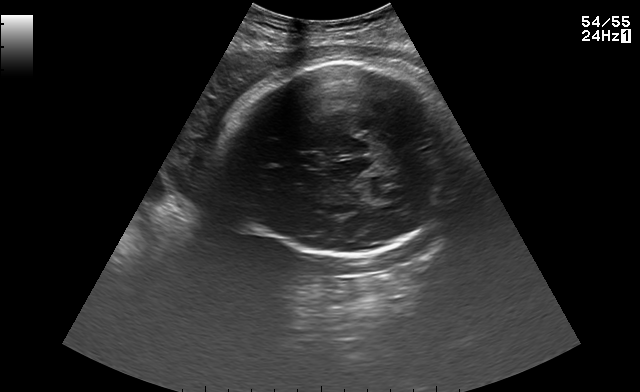
Fetal brain, trans-thalamic plane. Locate the fetal head.

Head: [226,62,455,255]